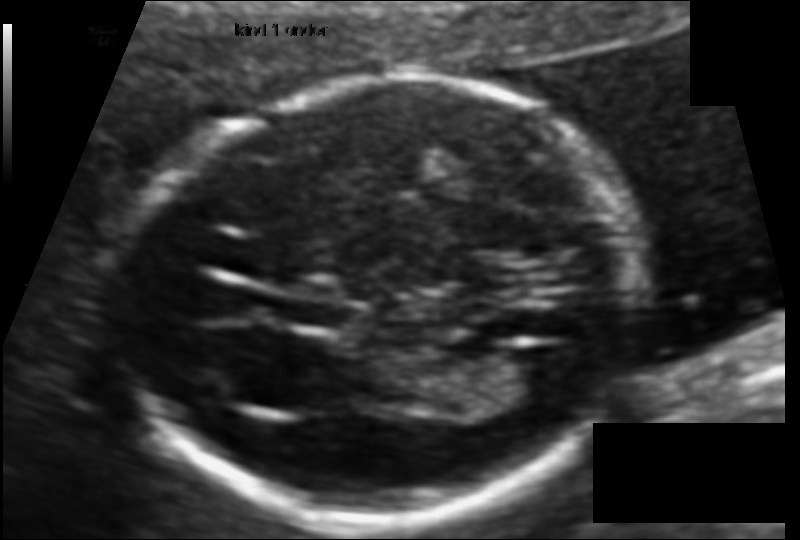
What is the fetal head circumference? Image width is 75.7 mm.

148.9 mm